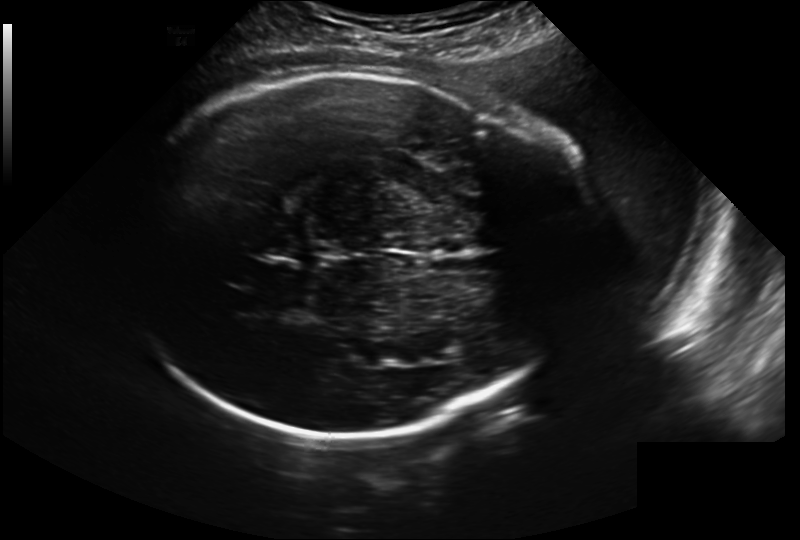
Fetal head ultrasound. Image width: 192.7 mm. Locate the fetal head.

Head: [129,73,554,438]